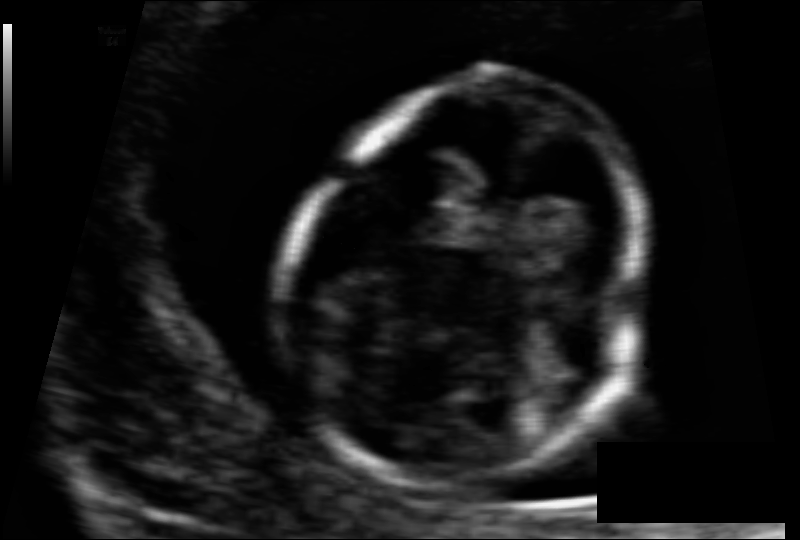
Estimate the fetal head circumference from this 2D ultrasound.

Head circumference: 78.1 mm (image width 50.2 mm).